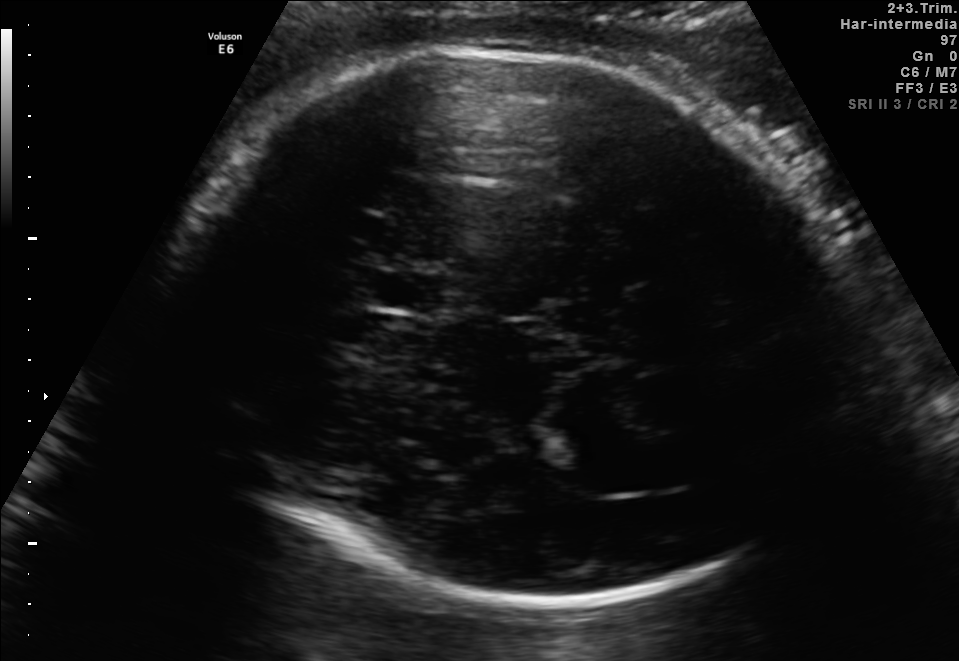
In this fetal brain, trans-thalamic plane, give the bounding box of the fetal head.

[186,46,841,605]